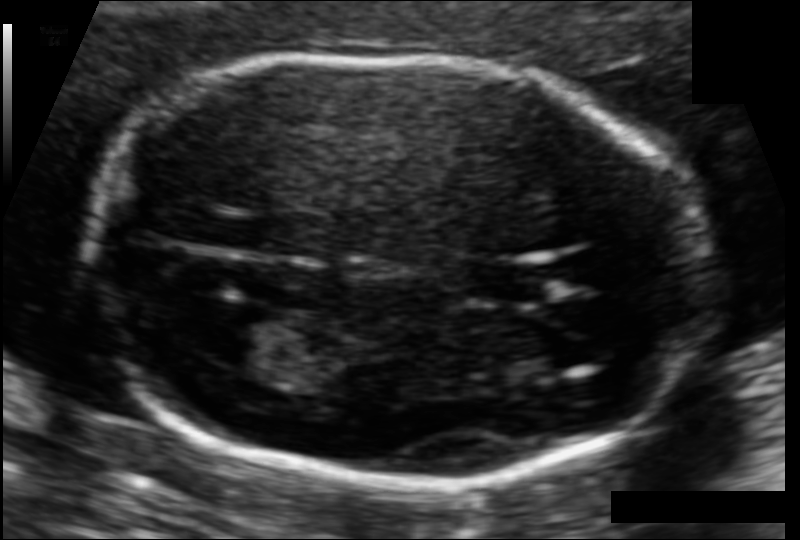
Fetal head ultrasound. Image width: 73.9 mm. Where is the fetal head?

Head bounding box: [84,56,704,489]